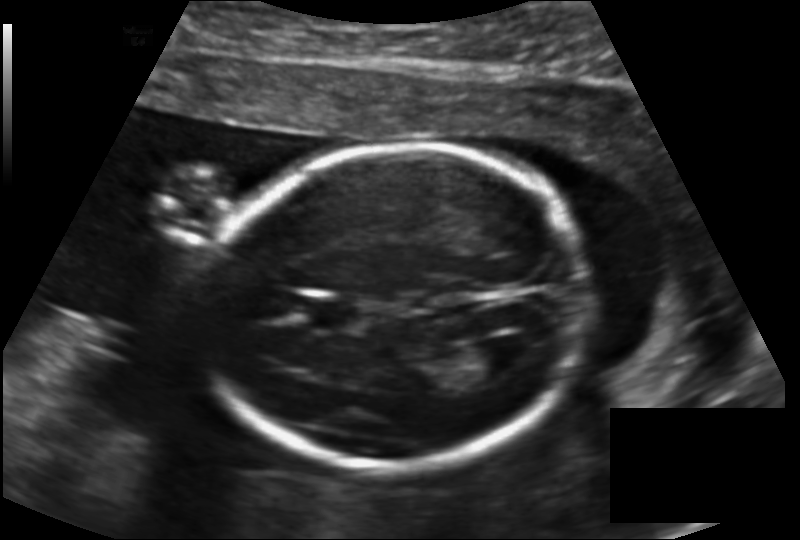
Fetal head ultrasound. Image width: 117.6 mm. Give [x1,y1,x2,y2] bounding boxes for each visible structure among: fetal head, CSP, LV.

Head: [203,144,584,468]
CSP: [308,298,360,329]
Lateral ventricle: [464,329,537,382]